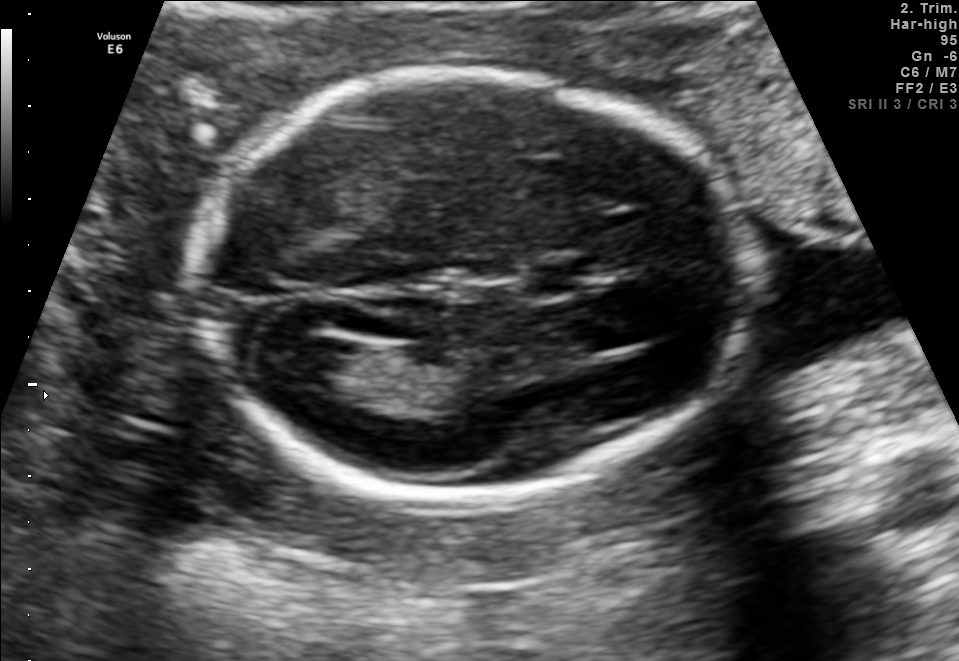
Fetal brain, trans-ventricular plane. Locate the fetal head.

Head: [179,61,772,518]